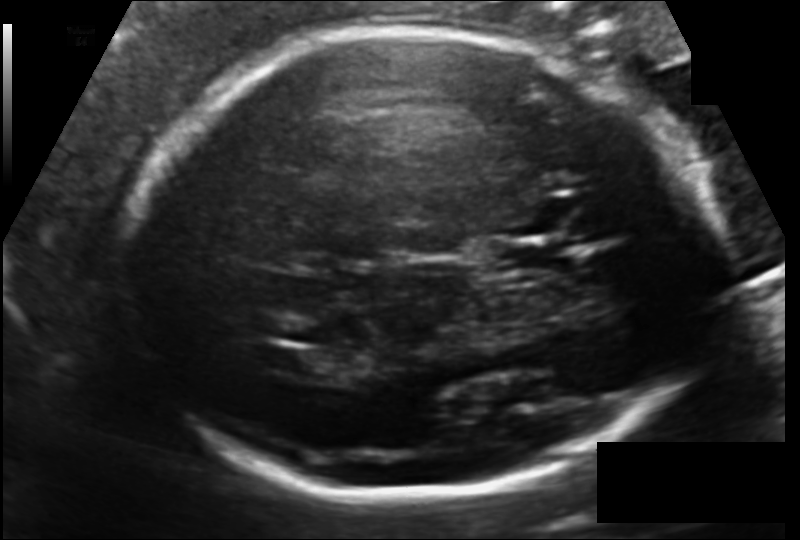
In this fetal head ultrasound, give the bounding box of the fetal head. Image width: 106.4 mm.

[115,31,718,494]